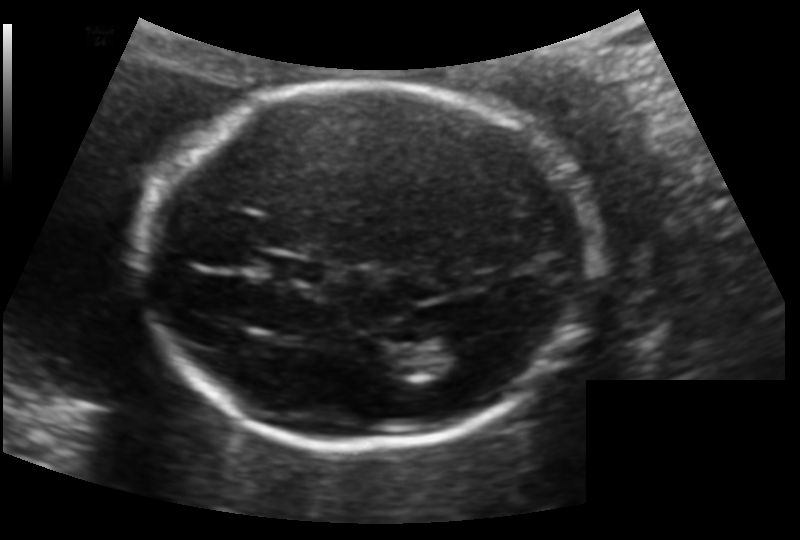
Fetal head ultrasound. Image width: 106.4 mm. Locate the fetal head.

Head: [143,83,587,449]